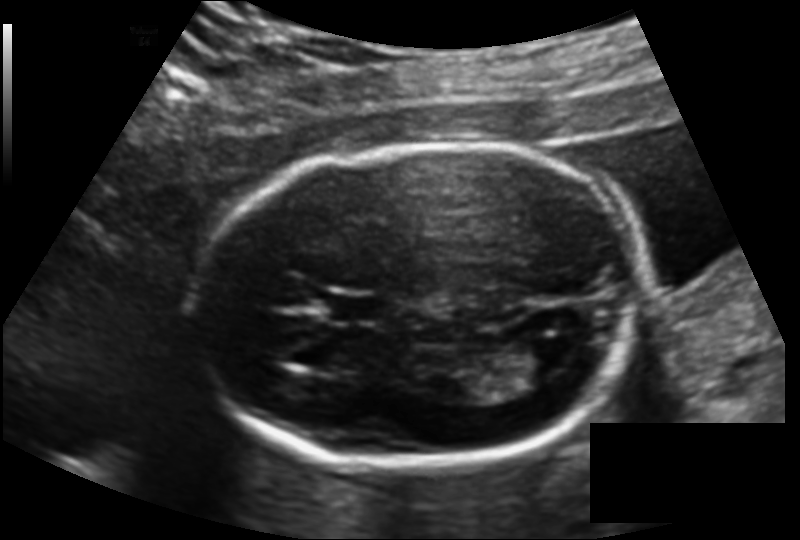
In this fetal head ultrasound, give the bounding box of the fetal head. Image width: 109.3 mm.

[188,145,644,466]